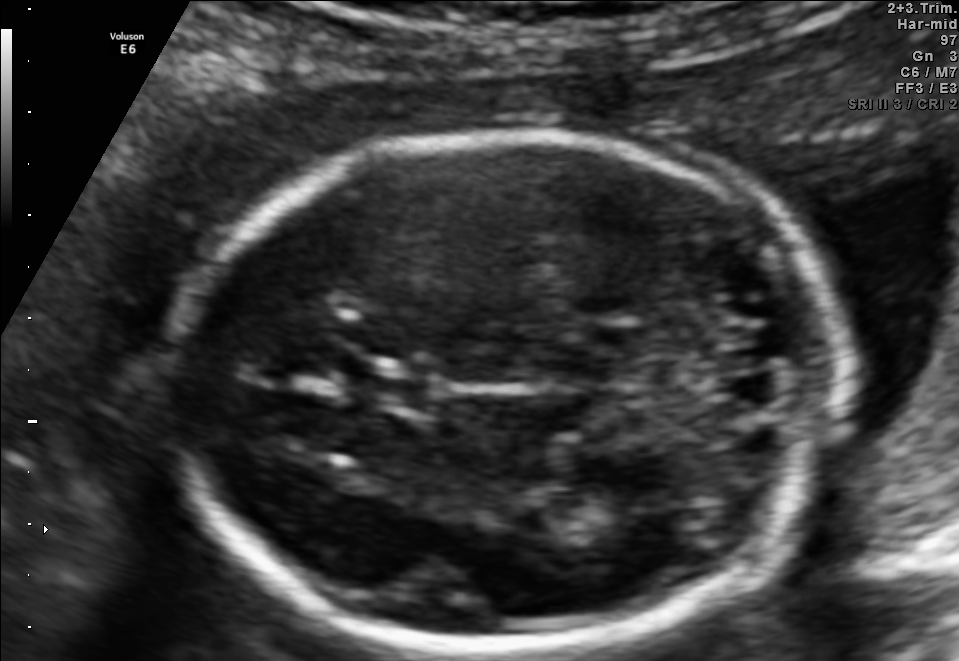
Fetal brain, trans-thalamic plane. Where is the fetal head?

Head bounding box: [168,135,849,648]